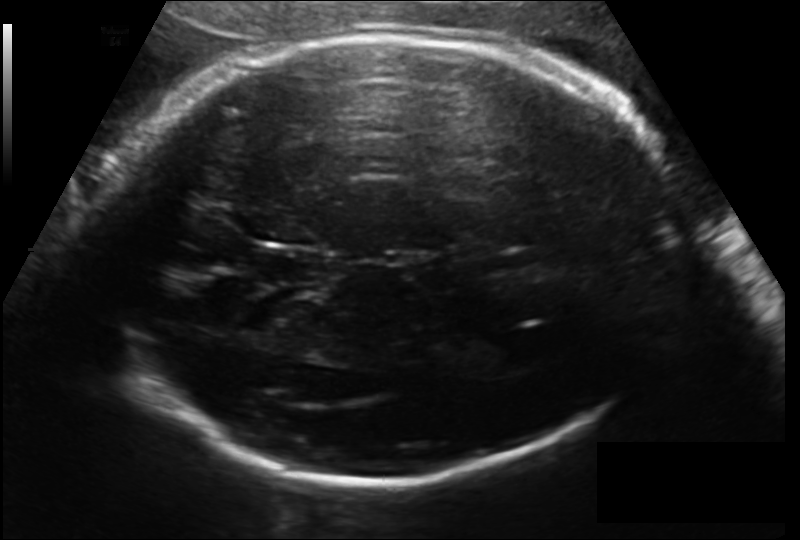
Fetal head ultrasound. Image width: 136.7 mm. Where is the fetal head?

Head bounding box: [102,33,672,487]